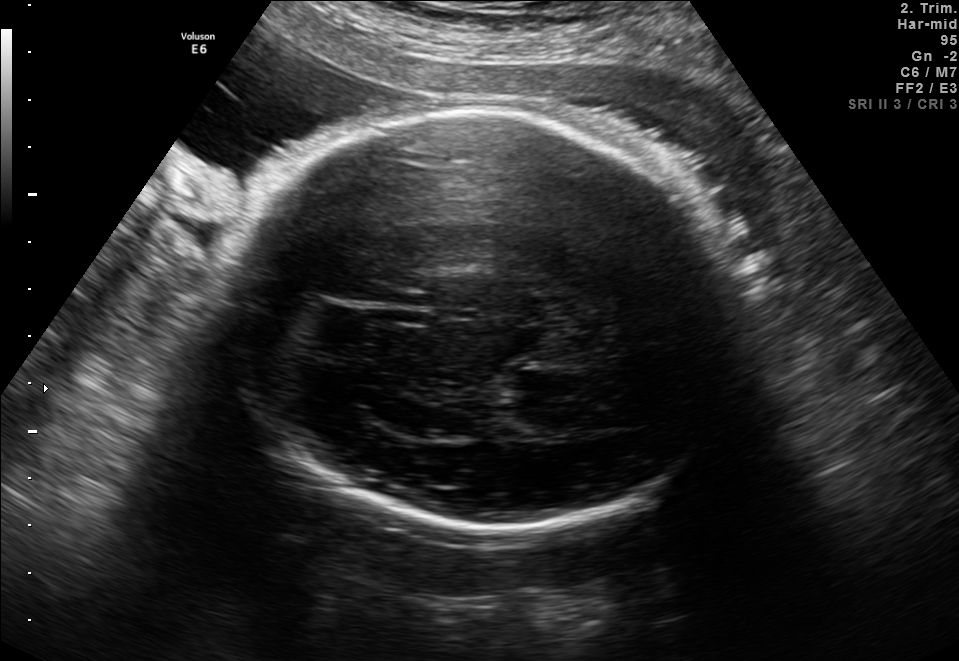
Fetal brain, trans-thalamic plane. Give [x1,y1,x2,y2] bounding boxes for each visible structure among: fetal head, CSP, LV.

Head: [233,112,738,535]
Lateral ventricle: [506,391,595,434]